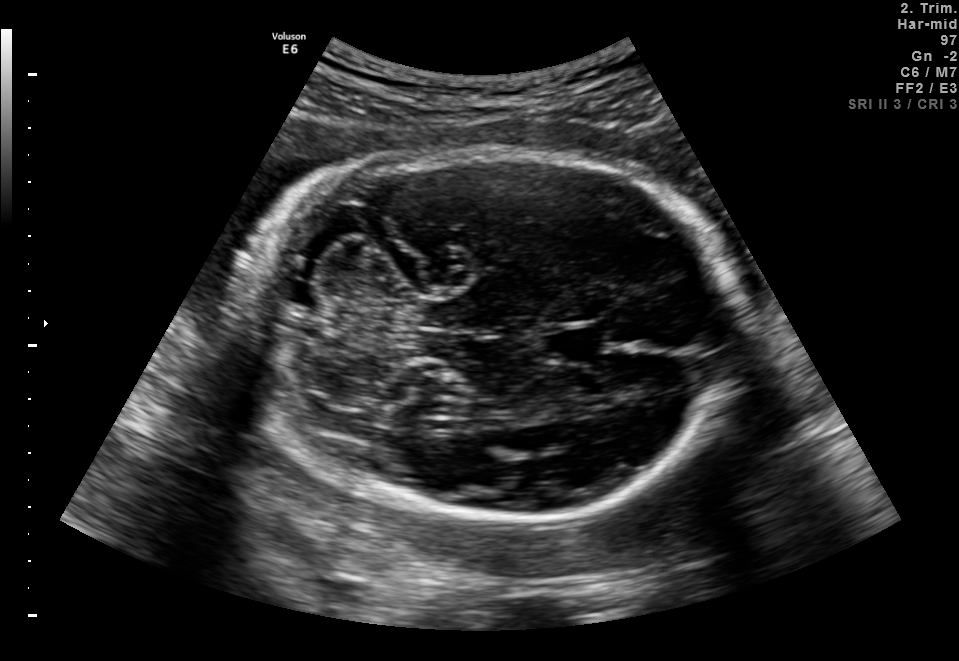
Fetal brain, trans-cerebellum plane. Locate the fetal head and, if visible, the cavum septum pellucidum (CSP) and lateral ventricle (LV). Give bounding boxes as [x1,y1,x2,y2].

Head: [239,150,740,521]
CSP: [542,322,610,367]